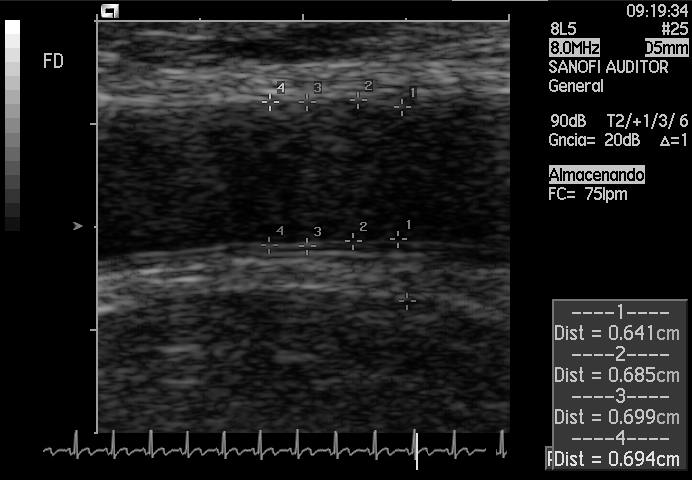
Classify this ultrasound image as one of these — fetal abdomen, fetal brain, fetal femur, fetal thorax, maternal cervix, or other. If it's fetal brain and one of the three standard brain planes (trans-thalamic, trans-cerebellum, trans-ventricular), name which.

Other